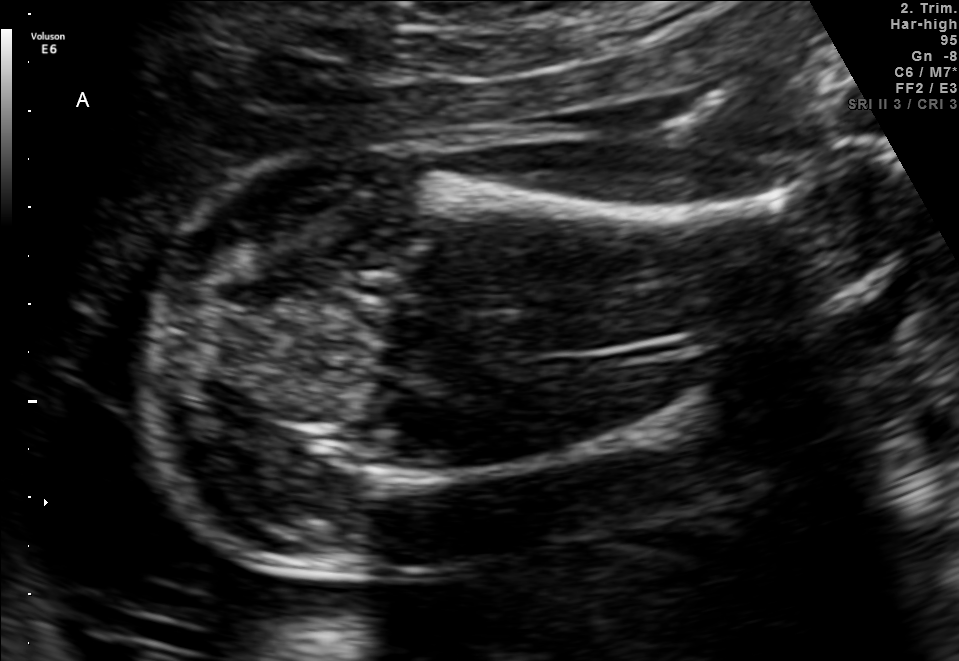
Which standard ultrasound plane is shown: fetal abdomen, fetal brain, fetal femur, fetal thorax, maternal cervix, or other? If it's fetal brain and one of the three standard brain planes (trans-thalamic, trans-cerebellum, trans-ventricular), name which.

Fetal femur